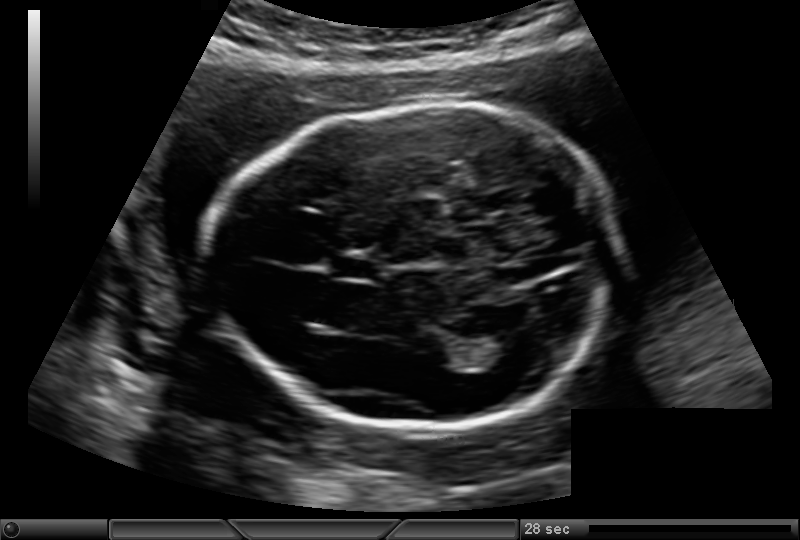
Fetal head ultrasound. Image width: 117.2 mm. Give [x1,y1,x2,y2] bounding boxes for each visible structure among: fetal head, CSP, LV.

Head: [209,107,616,430]
CSP: [331,255,377,282]